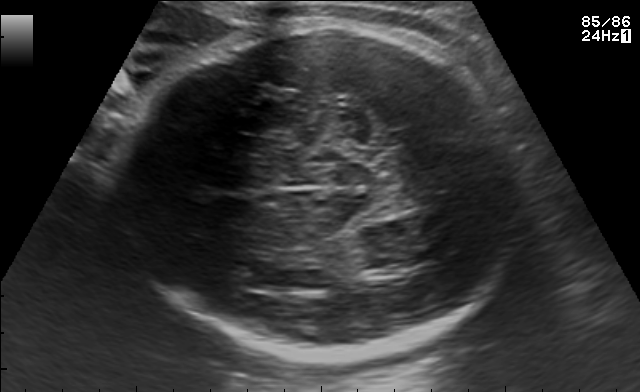
Fetal brain, trans-thalamic plane. Locate the fetal head and, if visible, the cavum septum pellucidum (CSP) and lateral ventricle (LV). Give bounding boxes as [x1,y1,x2,y2].

Head: [114,26,529,358]